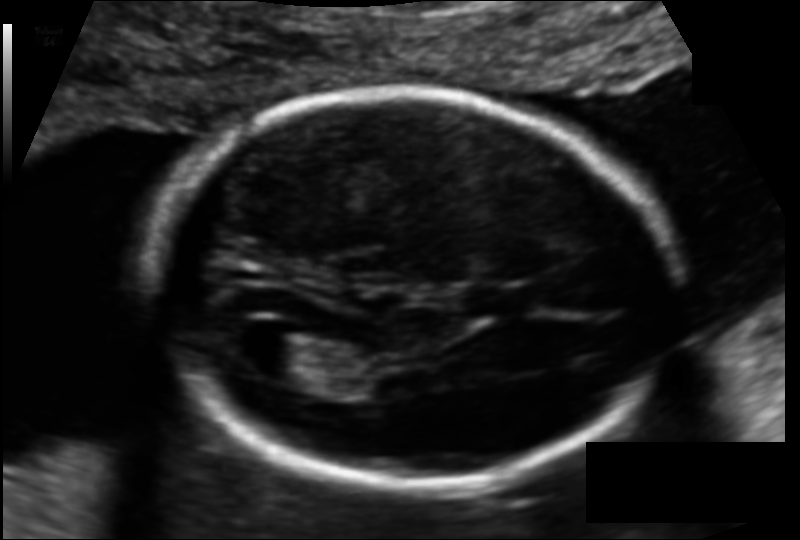
What is the fetal head circumference? Image width is 91.1 mm.

169.0 mm